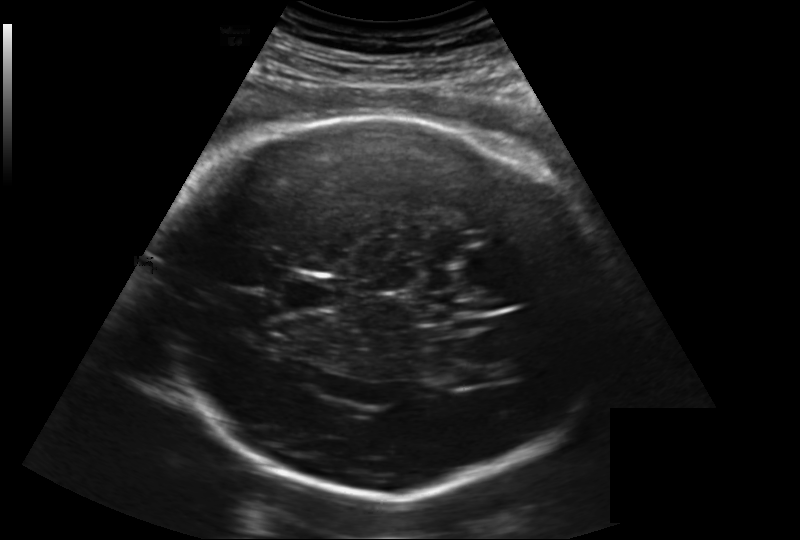
Measure the fetal head circumference shown in this ultrasound image. Image width: 175.3 mm.

Head circumference: 293.4 mm.